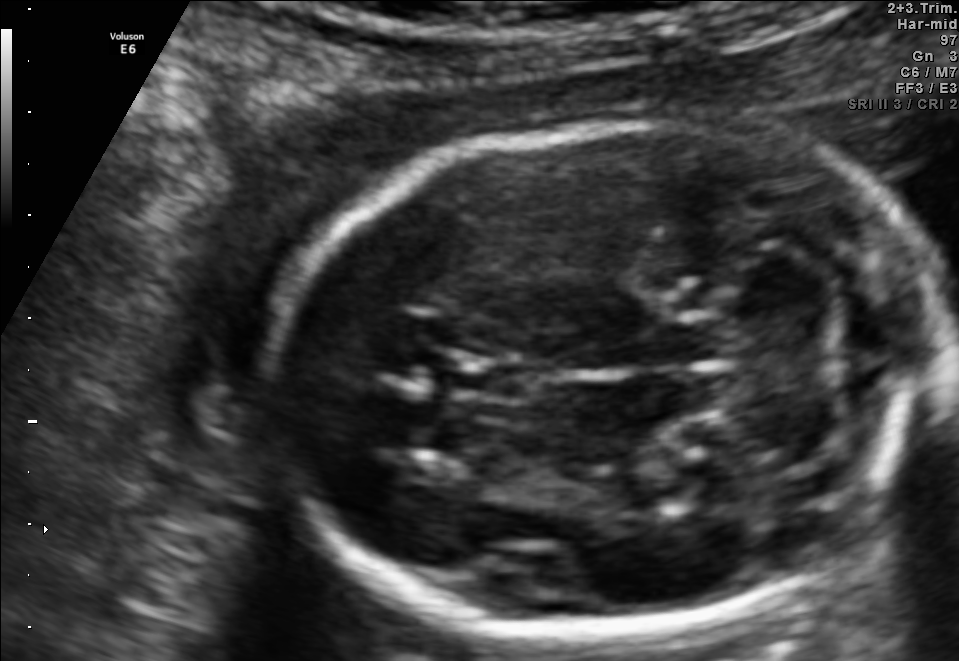
Fetal brain, trans-cerebellum plane. Where is the cavum septum pellucidum?

CSP bounding box: [449,358,543,400]